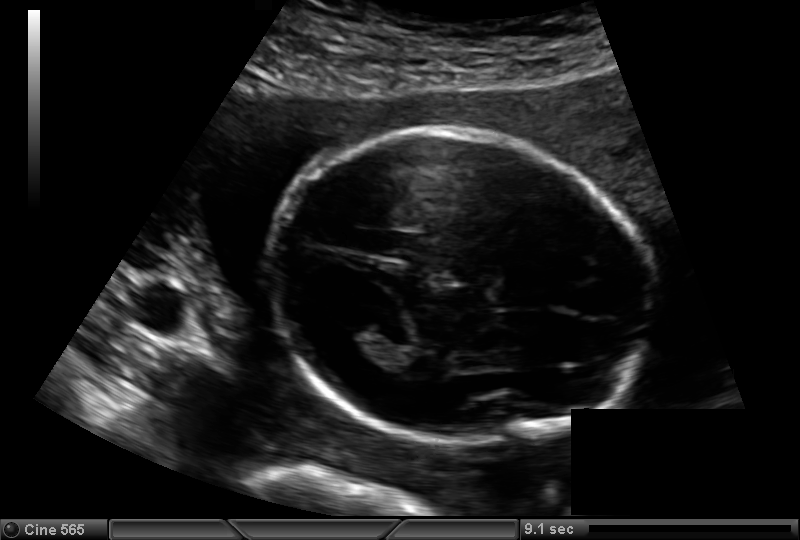
Fetal head ultrasound. Image width: 113.5 mm. Give [x1,y1,x2,y2] bounding boxes for each visible structure among: fetal head, CSP, LV.

Head: [270,131,653,450]